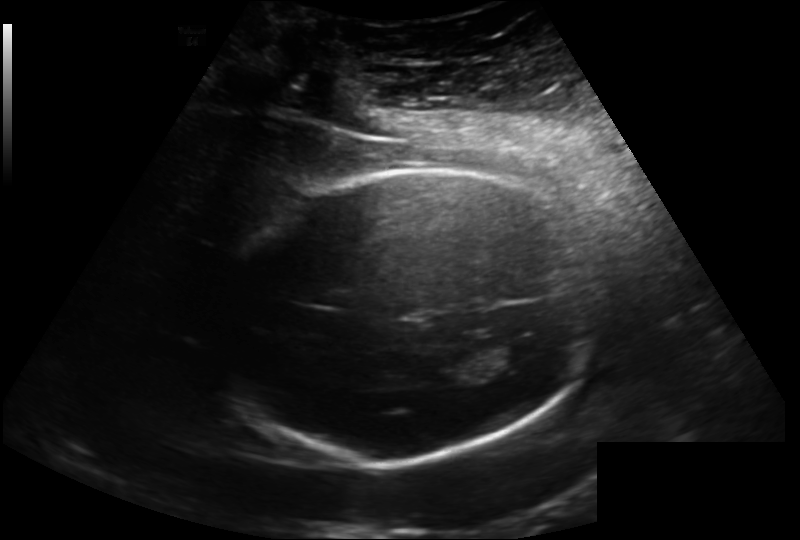
Fetal head ultrasound. Image width: 161.6 mm. Locate the fetal head and, if visible, the cavum septum pellucidum (CSP) and lateral ventricle (LV). Give bounding boxes as [x1,y1,x2,y2].

Head: [208,171,606,461]
Lateral ventricle: [488,332,551,378]